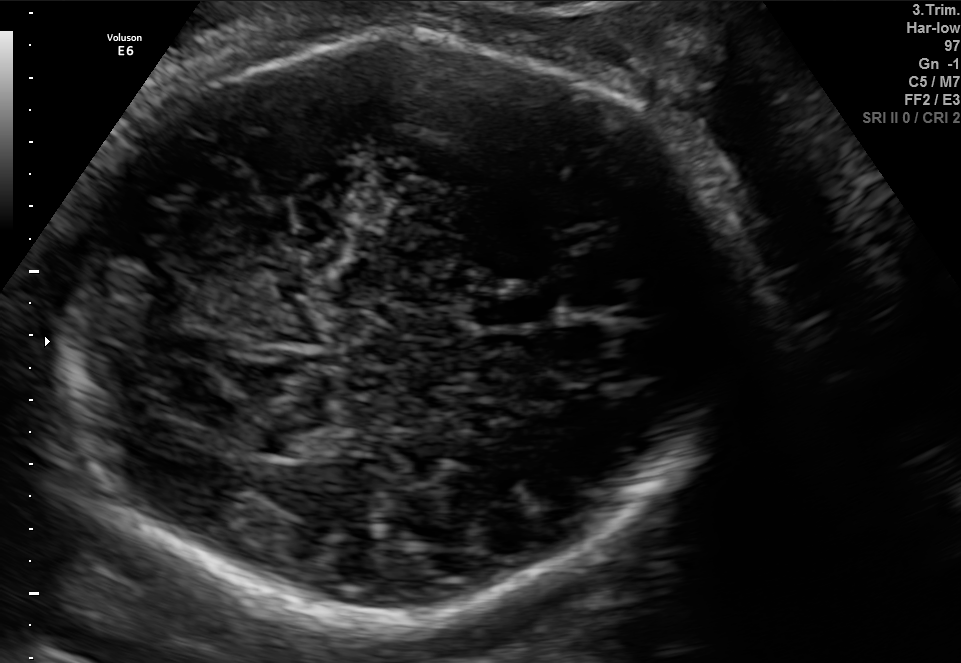
Fetal brain, trans-cerebellum plane. Give [x1,y1,x2,y2] bounding boxes for each visible structure among: fetal head, CSP, LV.

Head: [52,31,729,614]
CSP: [469,287,558,331]